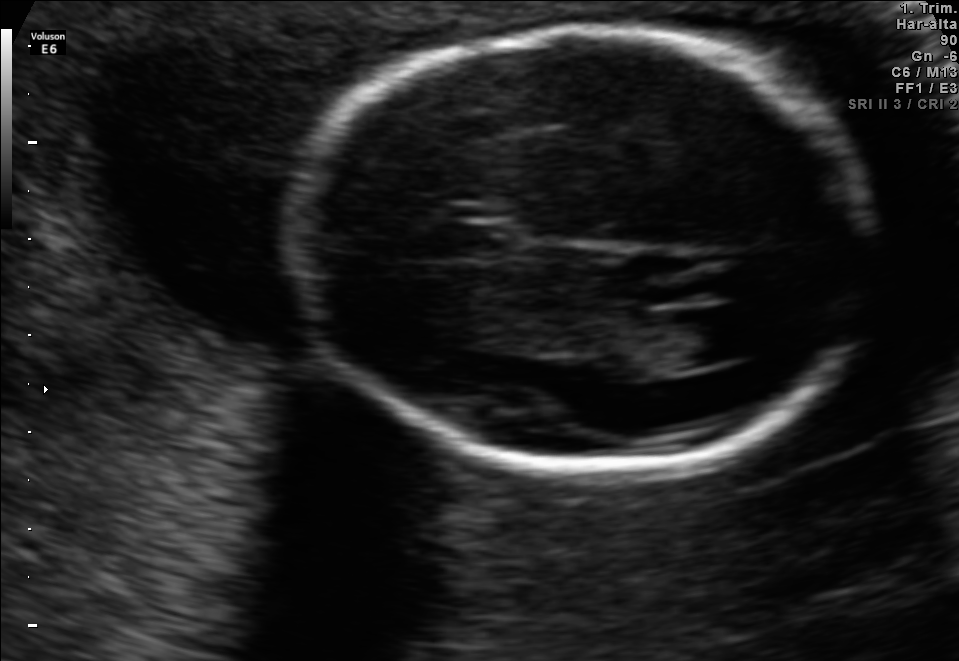
Fetal brain, trans-ventricular plane. Locate the fetal head and, if visible, the cavum septum pellucidum (CSP) and lateral ventricle (LV). Give bounding boxes as [x1,y1,x2,y2].

Head: [281,23,888,476]
CSP: [422,224,518,259]
Lateral ventricle: [651,300,763,375]